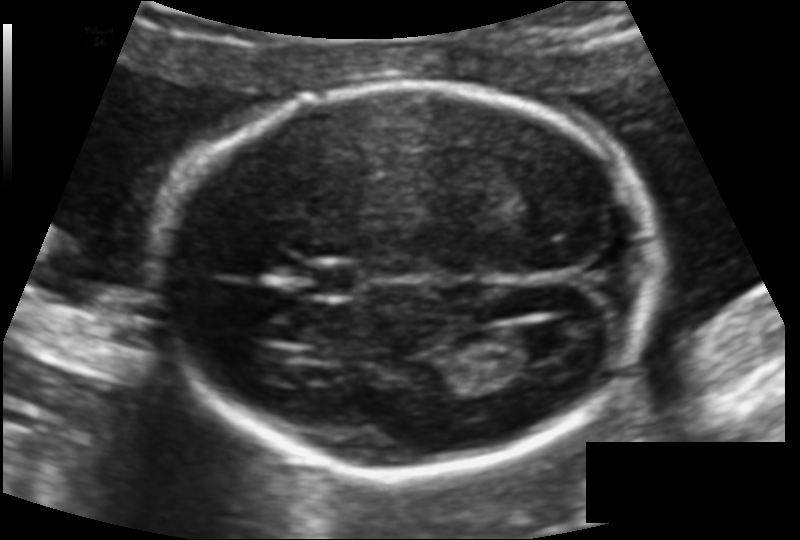
In this fetal head ultrasound, give the bounding box of the cavum septum pellucidum. Image width: 93.9 mm.

[303,264,361,299]